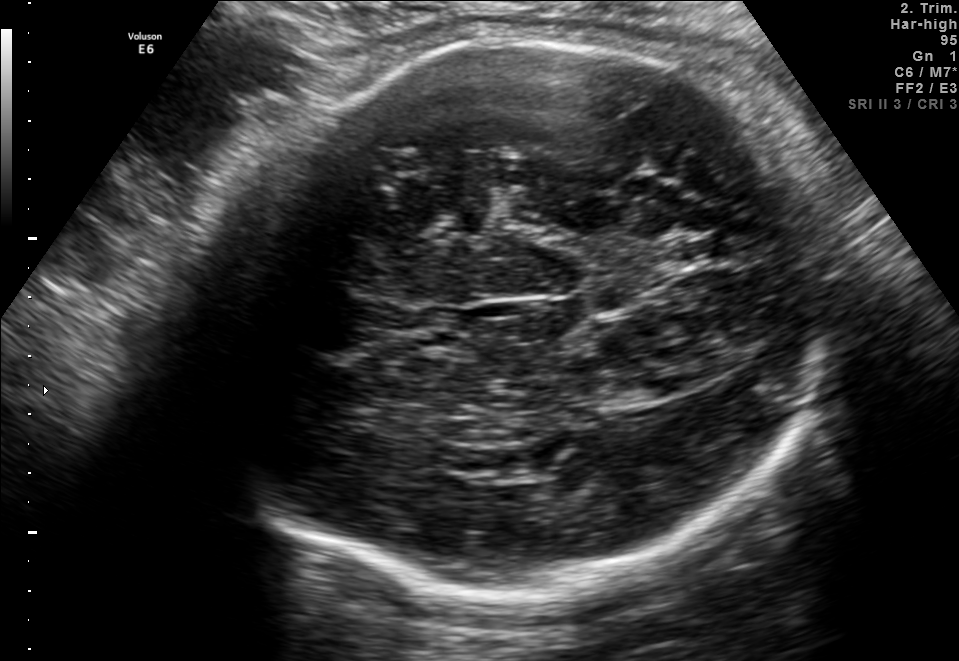
Fetal brain, trans-thalamic plane. Where is the fetal head?

Head bounding box: [181,37,816,602]